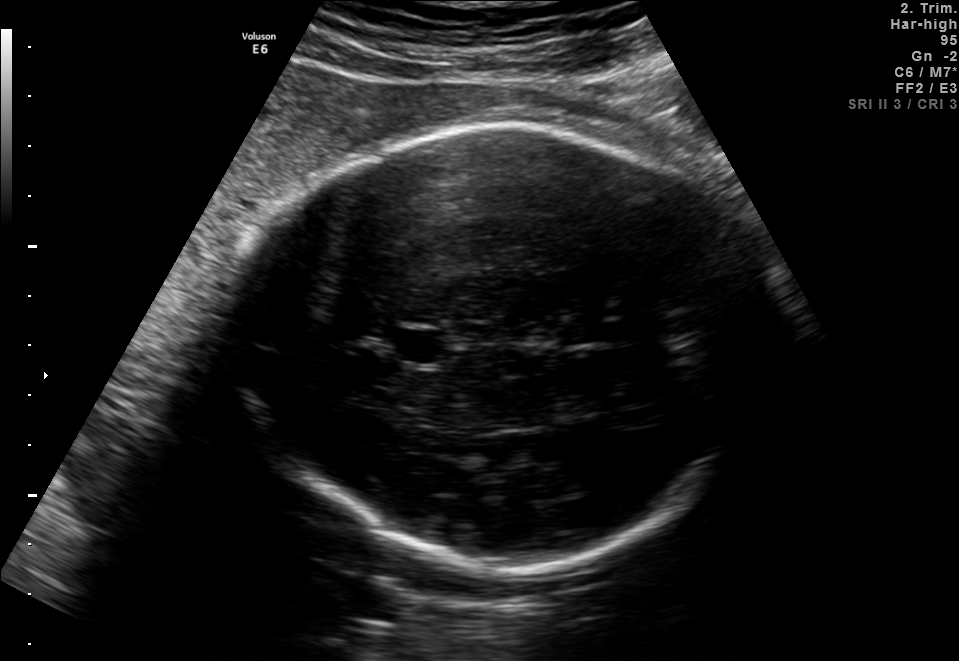
In this fetal brain, trans-thalamic plane, give bounding boxes for the head outline, cavum septum pellucidum (CSP), and lateral ventricle (LV), where visible.

Head: [227,127,760,564]
CSP: [390,328,447,366]